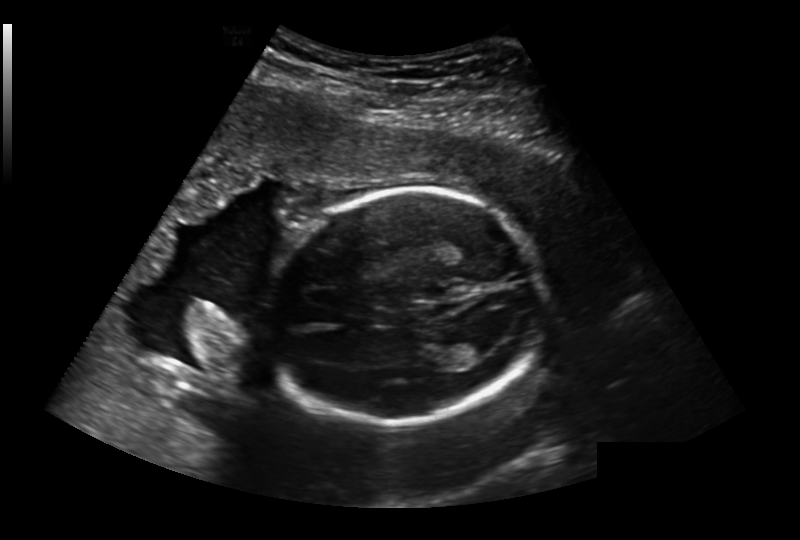
Fetal head ultrasound. Image width: 188.7 mm. Where is the lateral ventricle?

Lateral ventricle bounding box: [444,323,499,370]